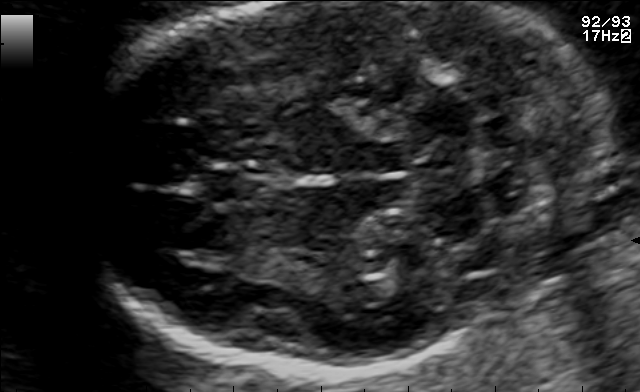
Fetal brain, trans-cerebellum plane. Locate the cavum septum pellucidum.

CSP: [197,165,274,205]